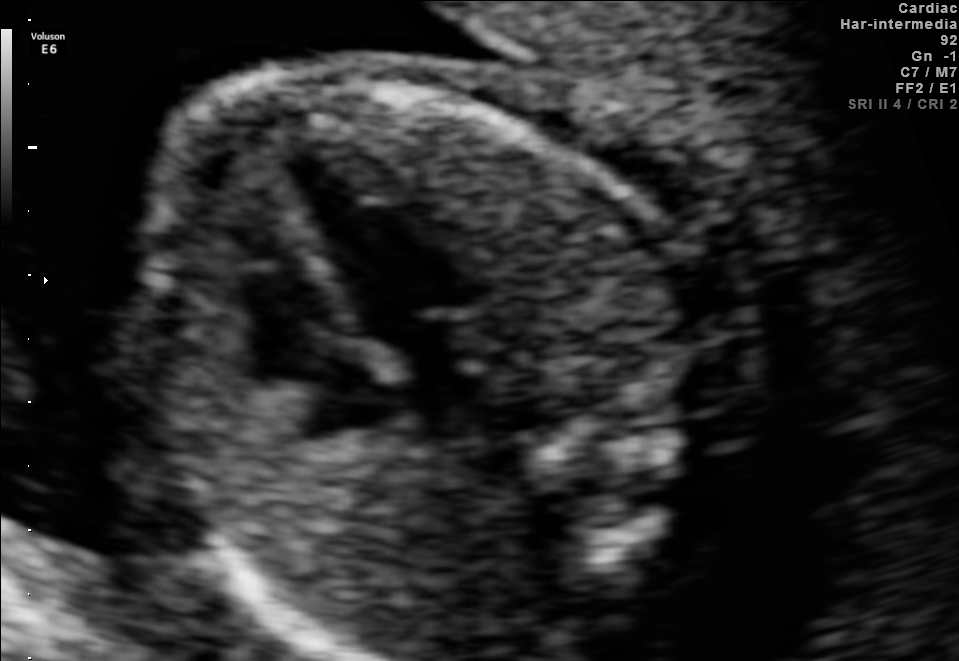
Identify the standard plane in this ultrasound image: fetal abdomen, fetal brain, fetal femur, fetal thorax, maternal cervix, or other. If it's fetal brain and one of the three standard brain planes (trans-thalamic, trans-cerebellum, trans-ventricular), name which.

Fetal thorax